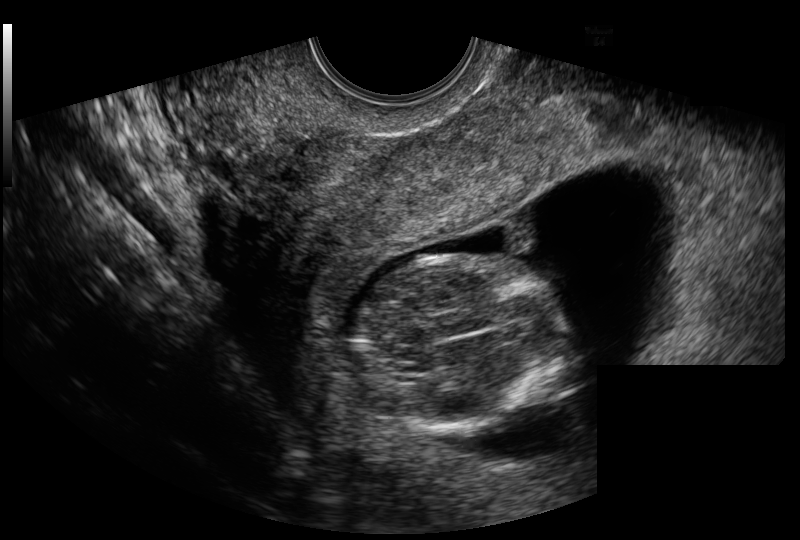
Fetal head ultrasound. Image width: 103.2 mm. Locate the fetal head and, if visible, the cavum septum pellucidum (CSP) and lateral ventricle (LV). Give bounding boxes as [x1,y1,x2,y2].

Head: [356,256,569,433]